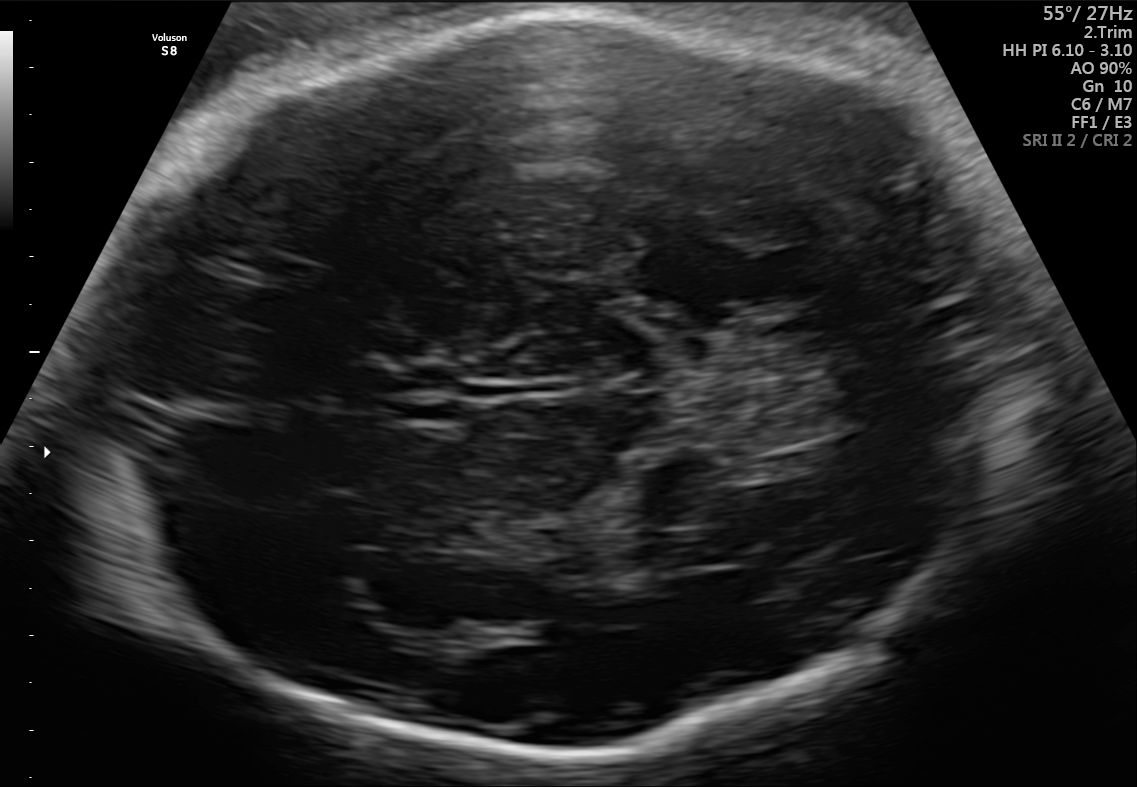
In this fetal brain, trans-thalamic plane, give the bounding box of the fetal head.

[91,17,1005,758]